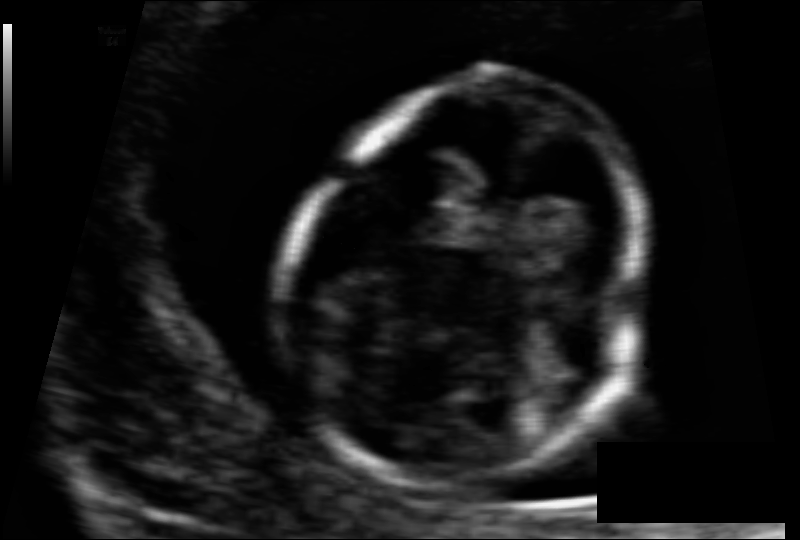
Fetal head ultrasound. Image width: 50.2 mm. Where is the fetal head?

Head bounding box: [288,77,649,481]